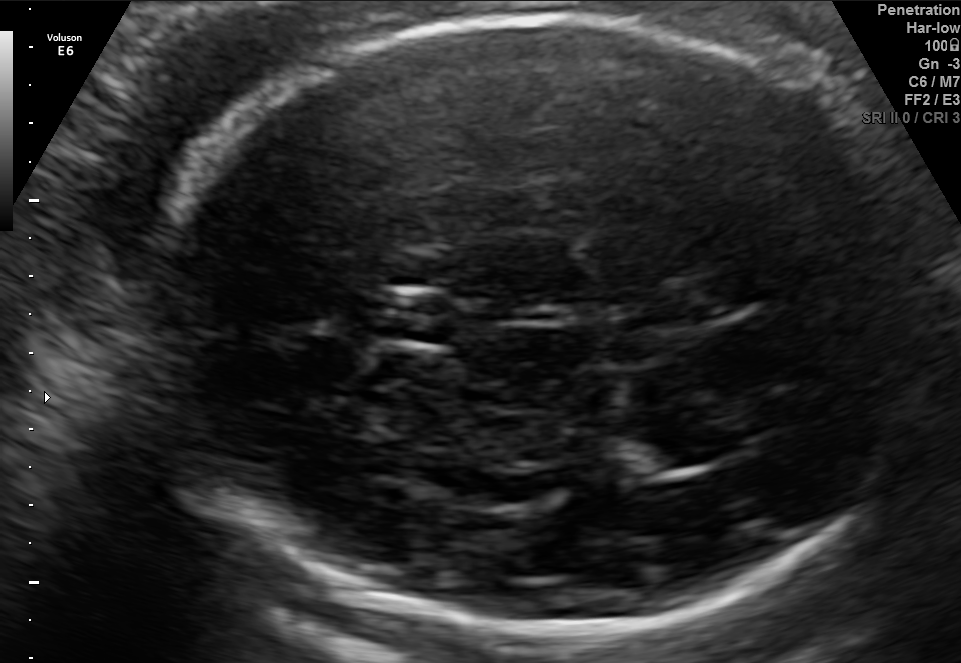
In this fetal brain, trans-thalamic plane, give the bounding box of the cavum septum pellucidum.

[369,289,461,346]